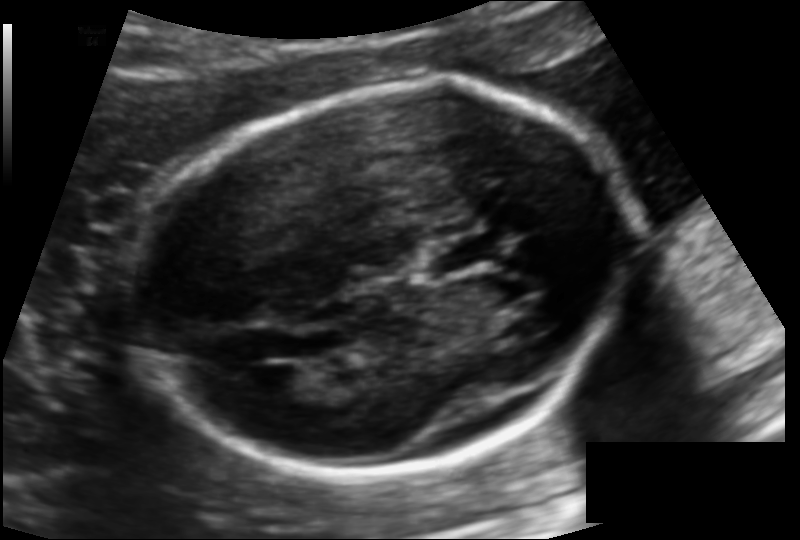
Fetal head ultrasound. Image width: 99.2 mm. Where is the fetal head?

Head bounding box: [135,89,631,471]